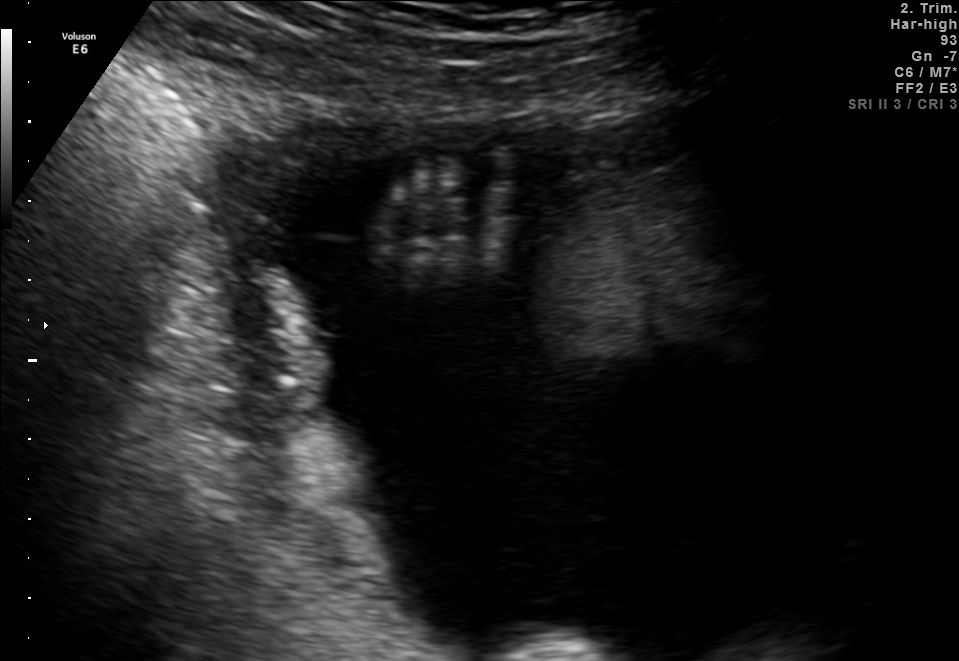
This is a 2D ultrasound frame. Does it show fetal abdomen, fetal brain, fetal femur, fetal thorax, maternal cervix, or other? If it's fetal brain and one of the three standard brain planes (trans-thalamic, trans-cerebellum, trans-ventricular), name which.

Other